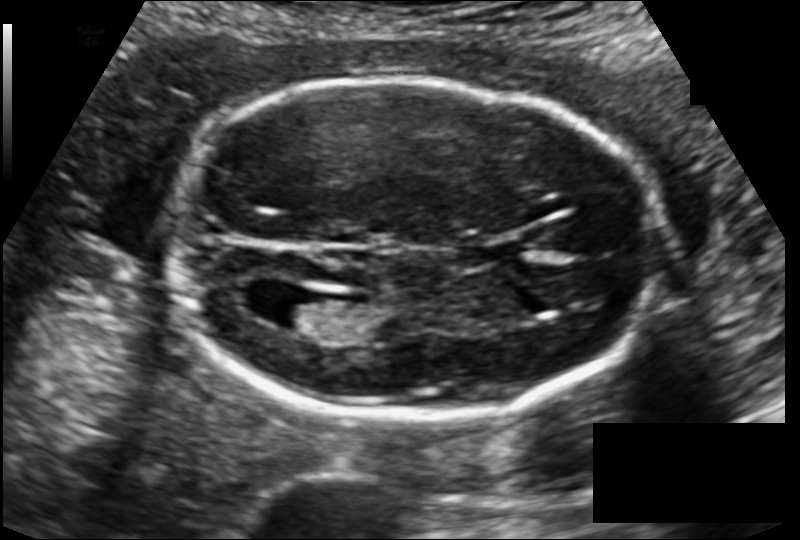
In this fetal head ultrasound, give bounding boxes for the head outline, cavum septum pellucidum (CSP), and lateral ventricle (LV), where visible. Image width: 103.4 mm.

Head: [163,78,657,419]
CSP: [462,231,528,271]
Lateral ventricle: [262,285,334,337]